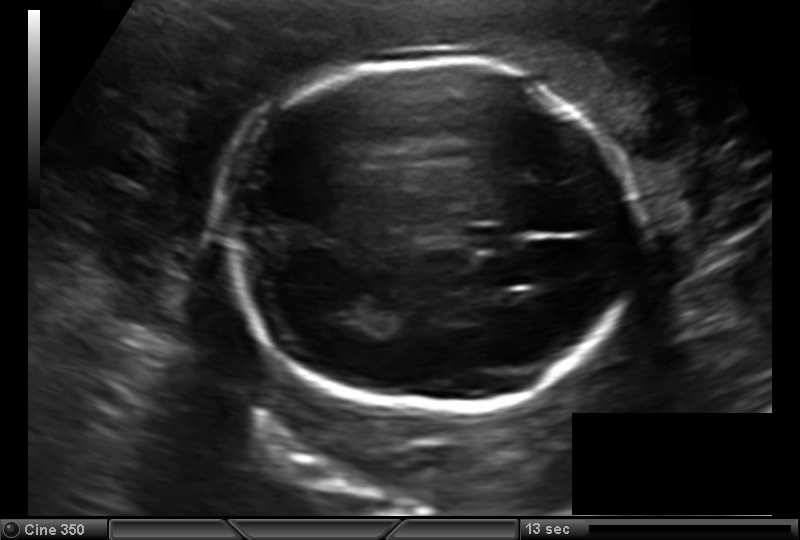
Estimate the fetal head circumference from this 2D ultrasound.

Head circumference: 198.9 mm (image width 125.6 mm).